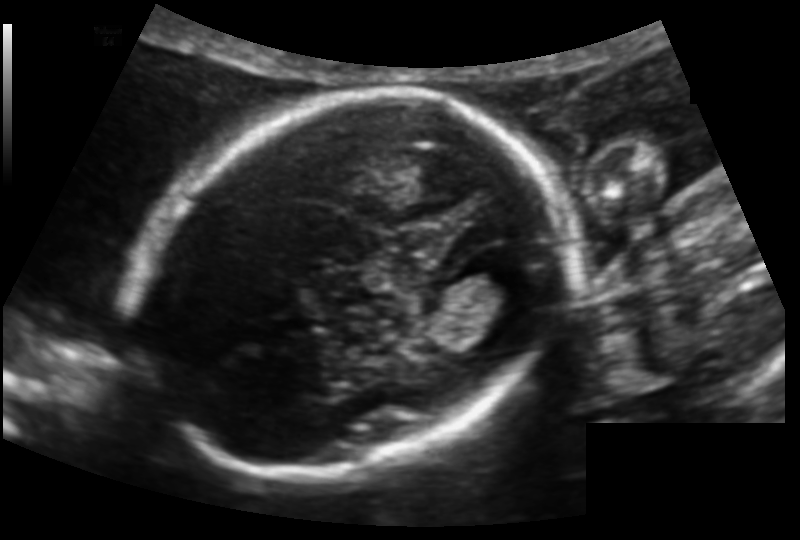
Fetal head ultrasound. Image width: 98.5 mm. Give [x1,y1,x2,y2] bounding boxes for each visible structure among: fetal head, CSP, LV.

Head: [137,94,556,477]
Lateral ventricle: [455,242,531,317]